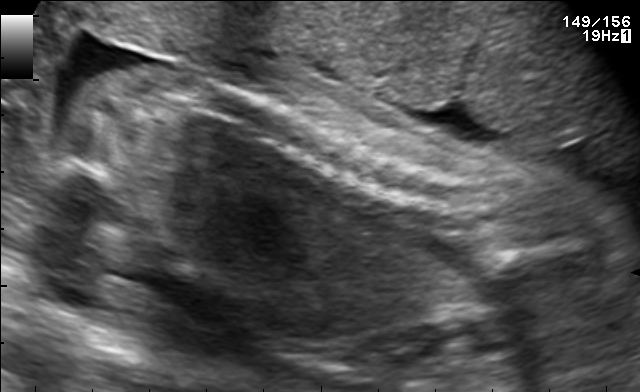
Classify this ultrasound image as one of these — fetal abdomen, fetal brain, fetal femur, fetal thorax, maternal cervix, or other. If it's fetal brain and one of the three standard brain planes (trans-thalamic, trans-cerebellum, trans-ventricular), name which.

Other